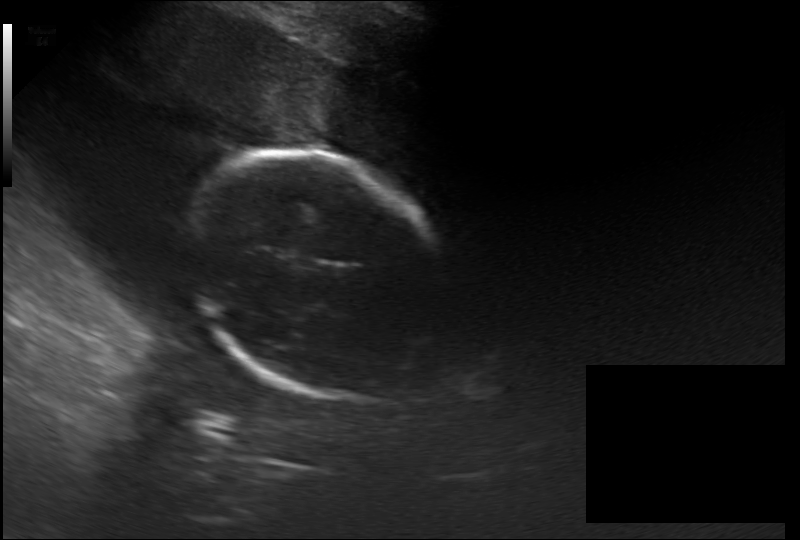
In this fetal head ultrasound, give the bounding box of the fetal head. Image width: 211.0 mm.

[184,153,455,400]